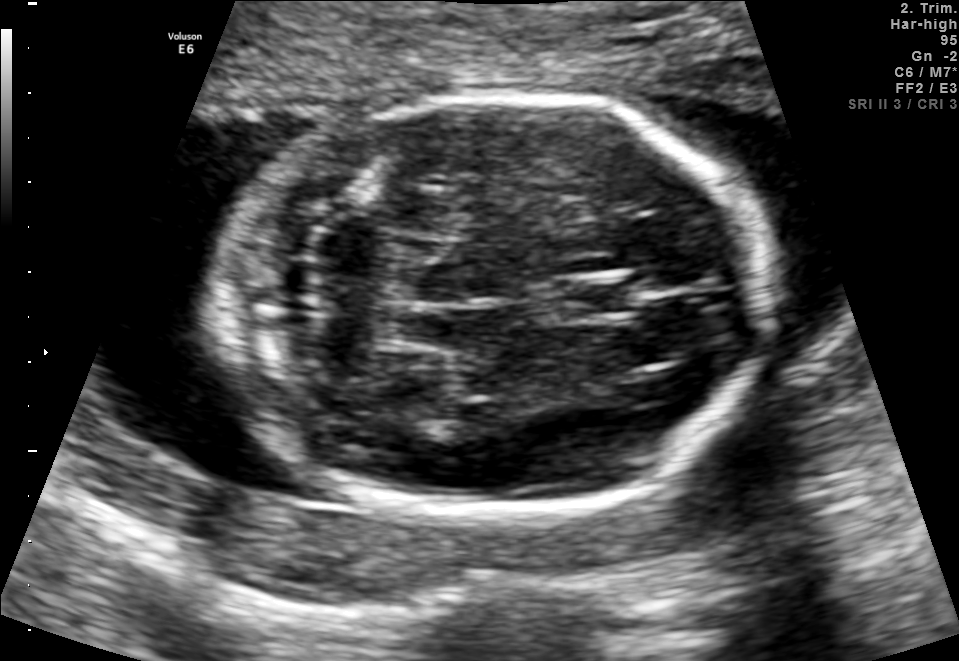
Classify this ultrasound image as one of these — fetal abdomen, fetal brain, fetal femur, fetal thorax, maternal cervix, or other. If it's fetal brain and one of the three standard brain planes (trans-thalamic, trans-cerebellum, trans-ventricular), name which.

Fetal brain (trans-cerebellum plane)